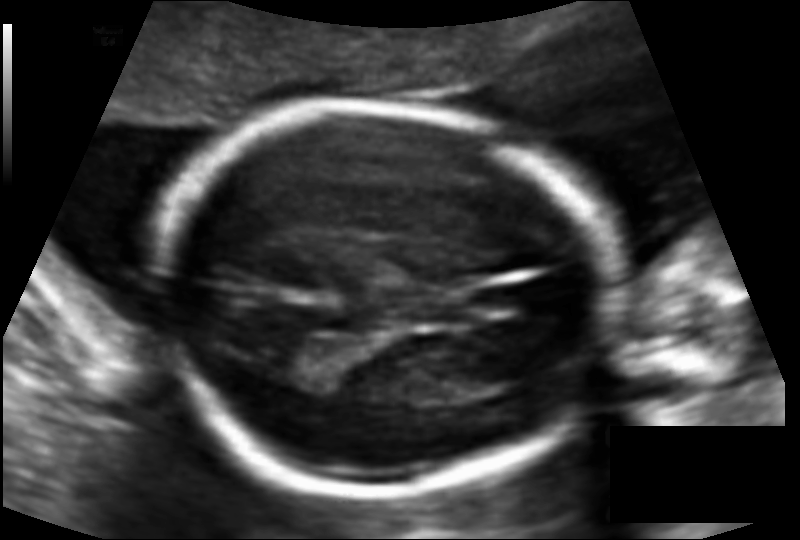
Fetal head ultrasound. Image width: 87.7 mm. Locate the fetal head and, if visible, the cavum septum pellucidum (CSP) and lateral ventricle (LV). Give bounding boxes as [x1,y1,x2,y2].

Head: [157,107,606,492]
CSP: [412,297,467,324]